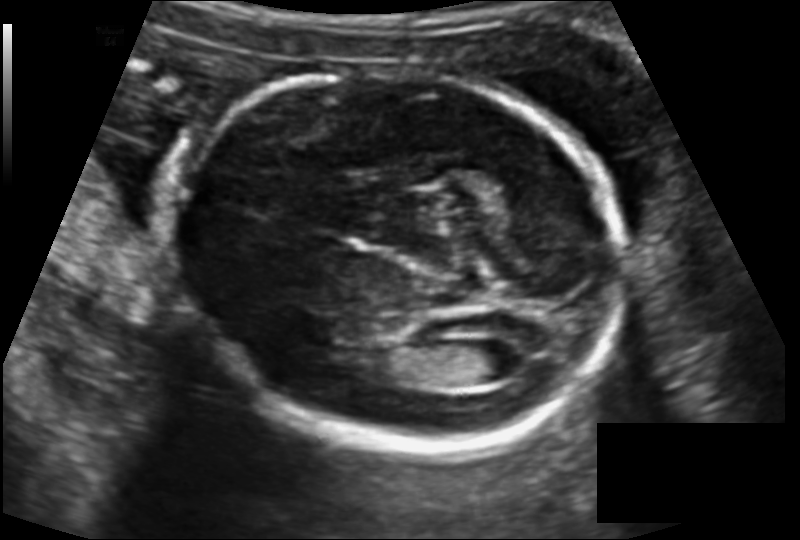
What is the fetal head circumference? Image width is 103.4 mm.

173.9 mm